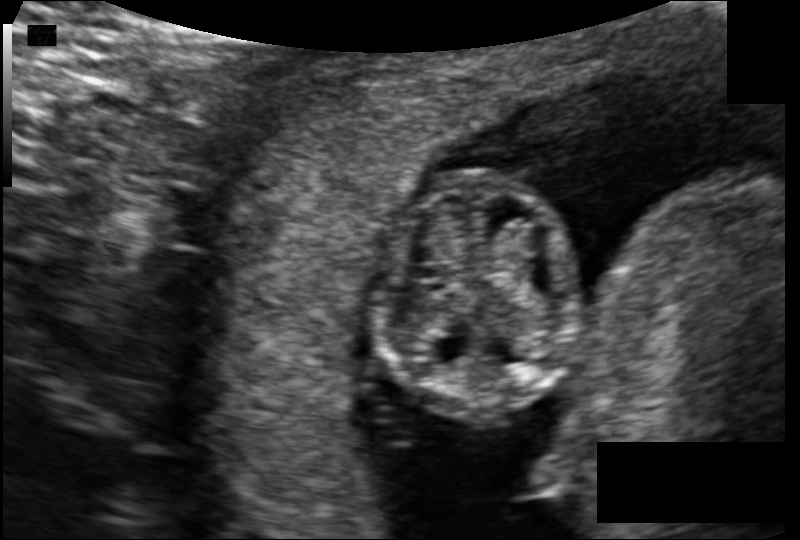
In this fetal head ultrasound, give the bounding box of the fetal head. Image width: 81.0 mm.

[373,172,579,414]